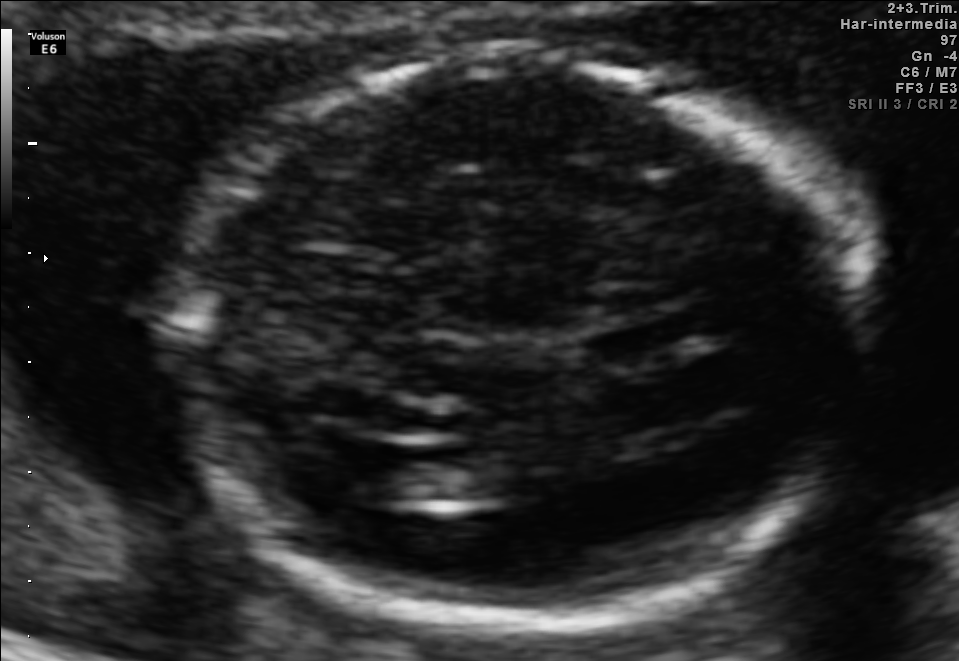
This is a 2D ultrasound frame. Does it show fetal abdomen, fetal brain, fetal femur, fetal thorax, maternal cervix, or other? If it's fetal brain and one of the three standard brain planes (trans-thalamic, trans-cerebellum, trans-ventricular), name which.

Fetal brain (trans-ventricular plane)